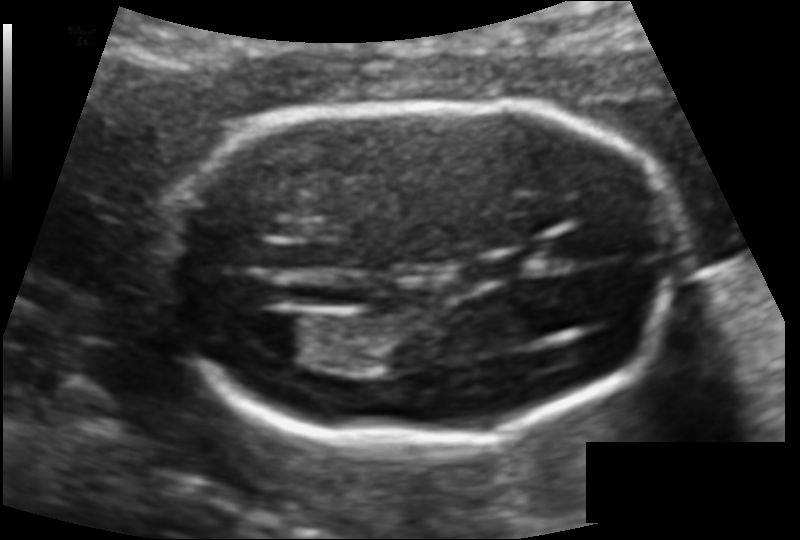
Measure the fetal head circumference shown in this ultrasound image. Image width: 87.1 mm.

Head circumference: 155.3 mm.